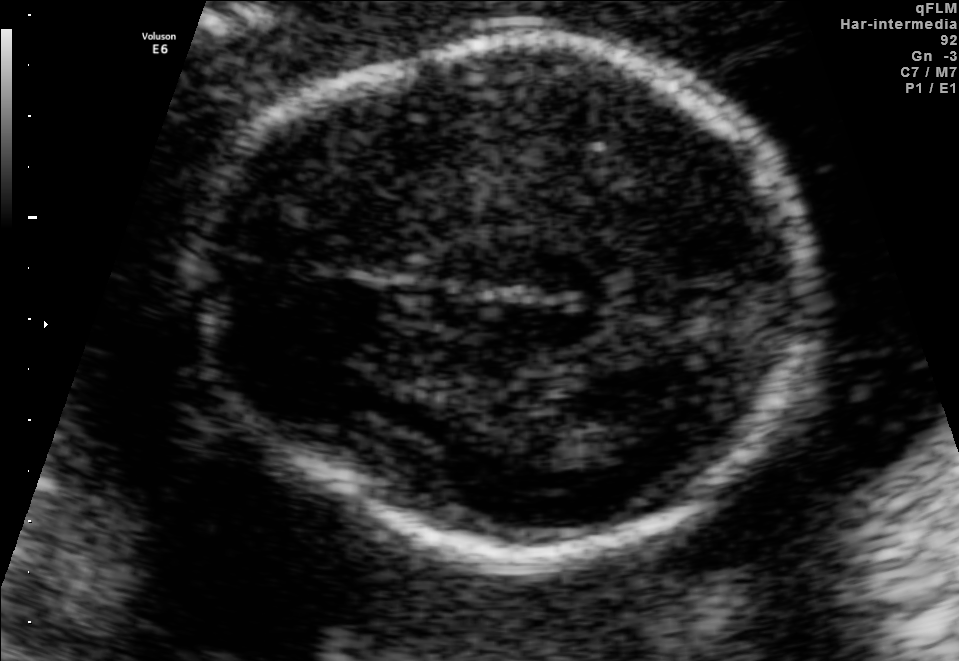
Fetal brain, trans-thalamic plane. Where is the fetal head?

Head bounding box: [201,39,810,554]